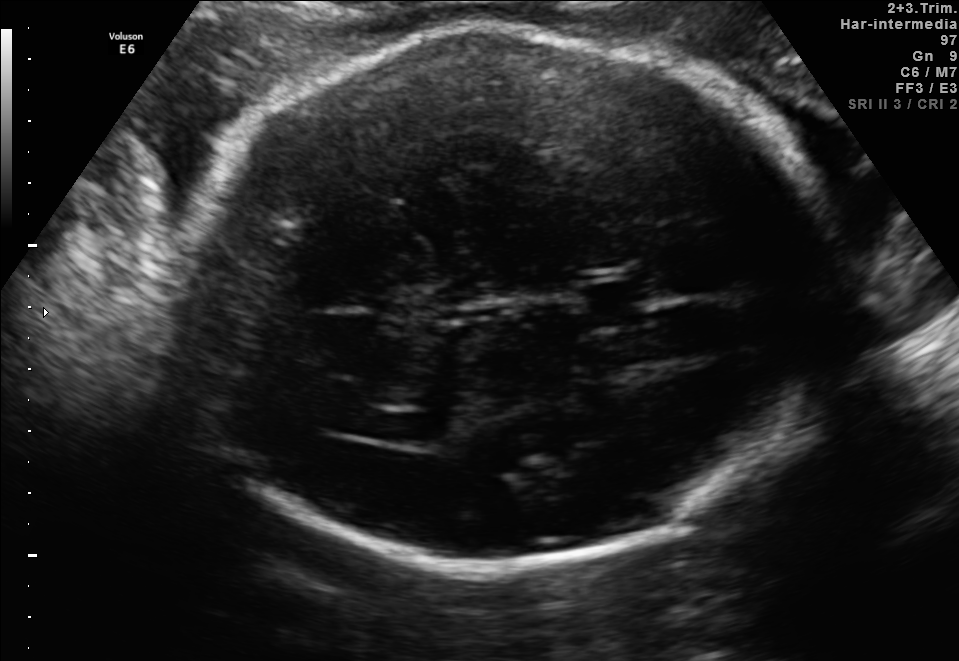
Fetal brain, trans-ventricular plane. Locate the fetal head.

Head: [161,17,856,576]